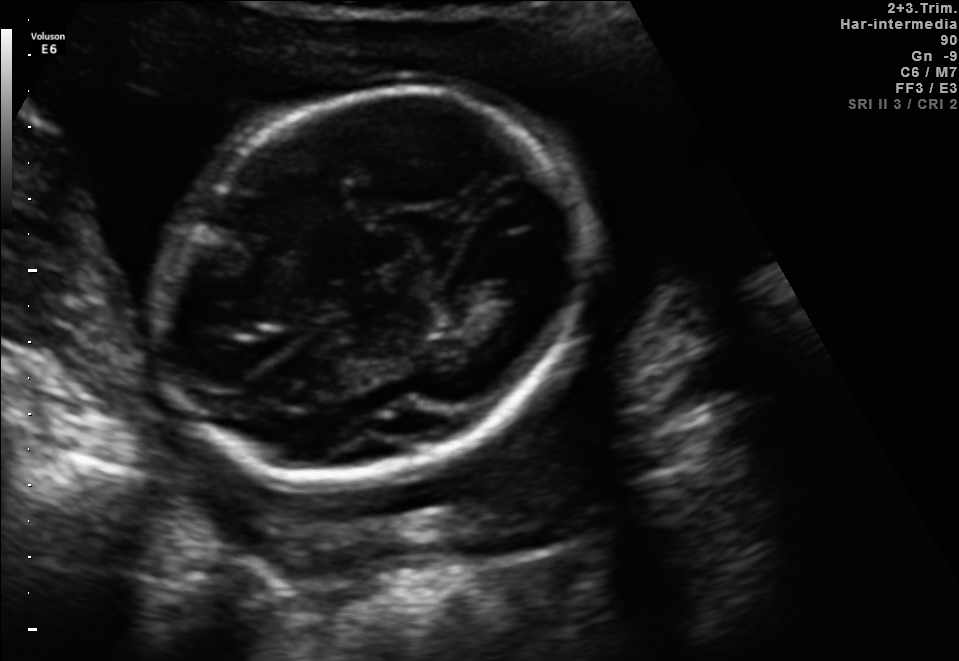
Which standard ultrasound plane is shown: fetal abdomen, fetal brain, fetal femur, fetal thorax, maternal cervix, or other? If it's fetal brain and one of the three standard brain planes (trans-thalamic, trans-cerebellum, trans-ventricular), name which.

Fetal brain (trans-thalamic plane)